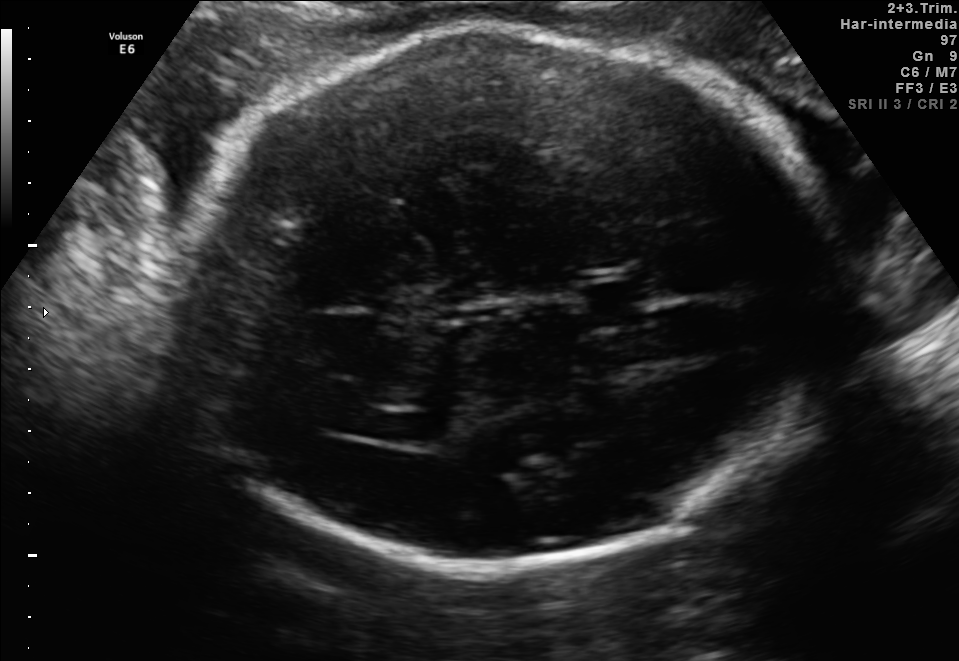
In this fetal brain, trans-ventricular plane, give the bounding box of the cavum septum pellucidum.

[566,267,680,335]